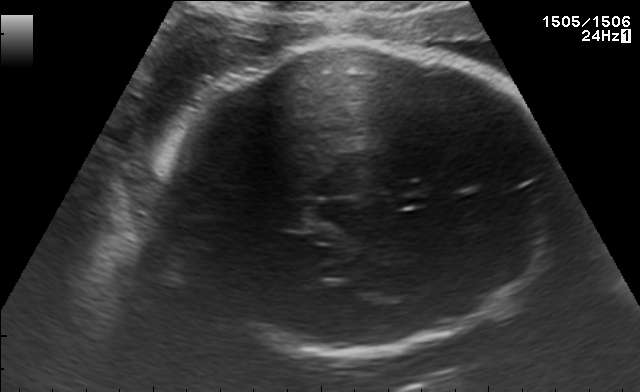
In this fetal brain, trans-thalamic plane, give the bounding box of the fetal head.

[158,47,558,355]